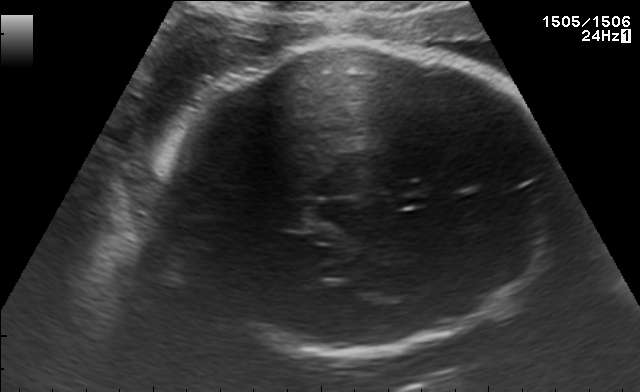
In this fetal brain, trans-thalamic plane, give bounding boxes for the head outline, cavum septum pellucidum (CSP), and lateral ventricle (LV), where visible.

Head: [158,47,558,355]